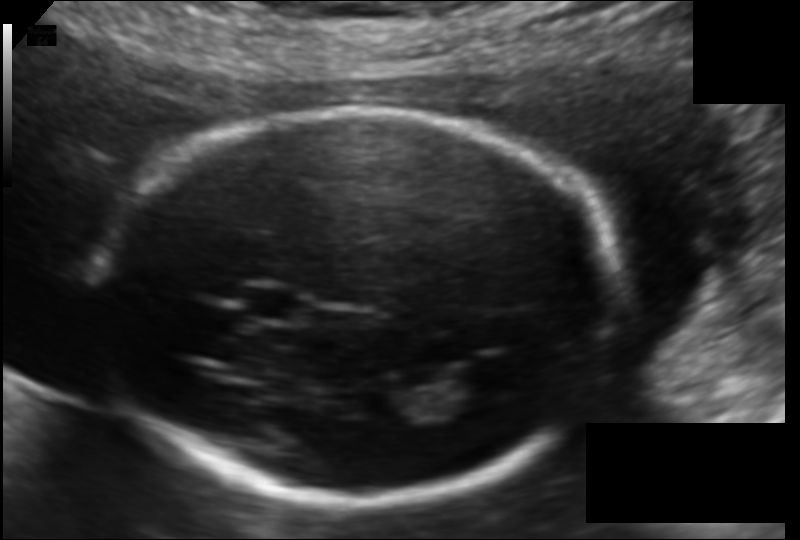
In this fetal head ultrasound, give the bounding box of the lateral ventricle. Image width: 96.1 mm.

[448,353,517,404]